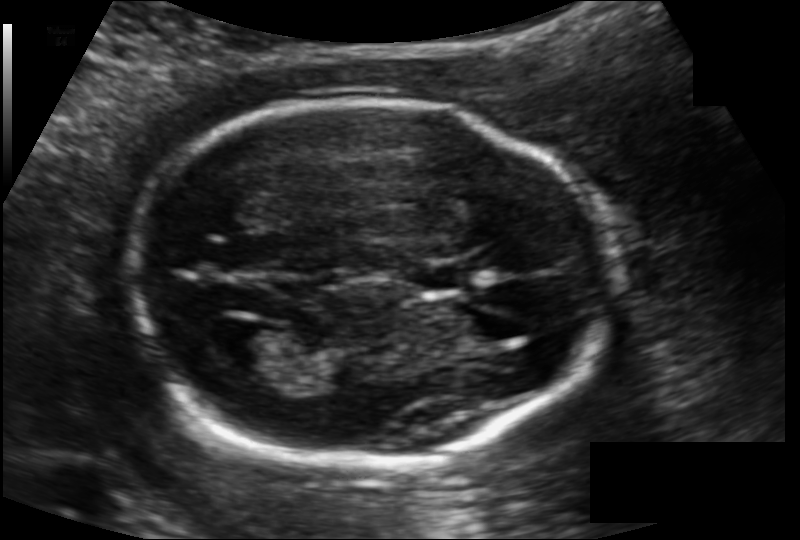
Measure the fetal head circumference shown in this ultrasound image. Image width: 96.5 mm.

Head circumference: 164.1 mm.